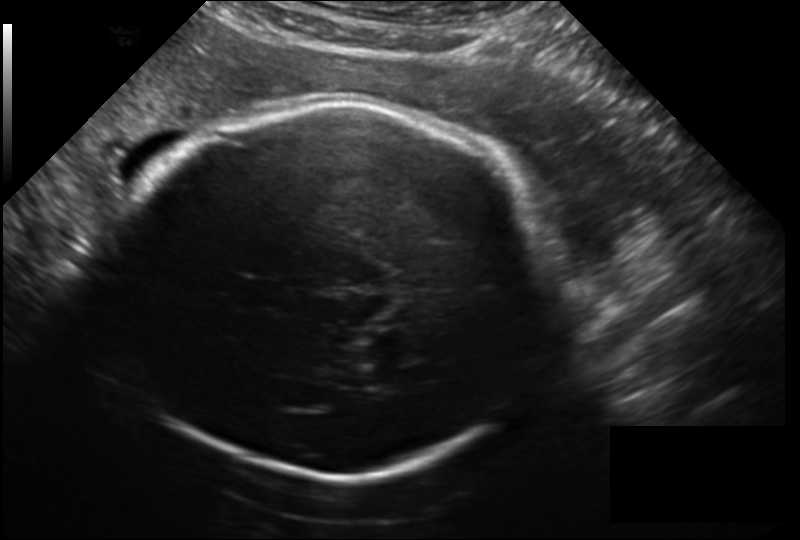
From this fetal ultrasound, estimate the head circumference (image width 167.3 mm).

Head circumference: 279.2 mm.